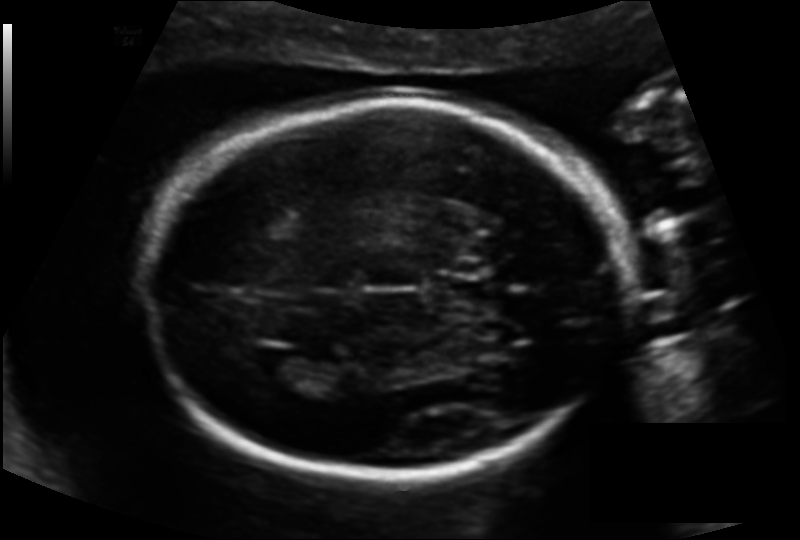
Fetal head ultrasound. Image width: 107.7 mm. Where is the fetal head?

Head bounding box: [143,101,631,476]